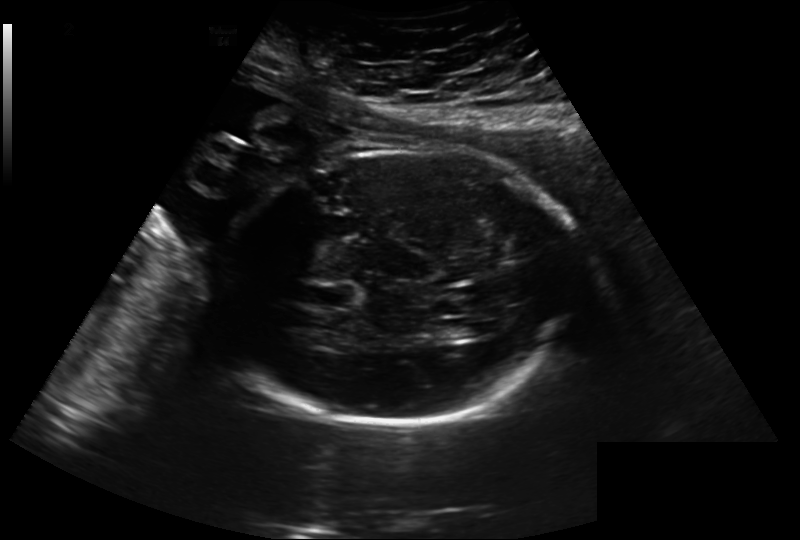
Fetal head ultrasound. Image width: 208.3 mm. Locate the cavum septum pellucidum.

CSP: [309,284,356,310]